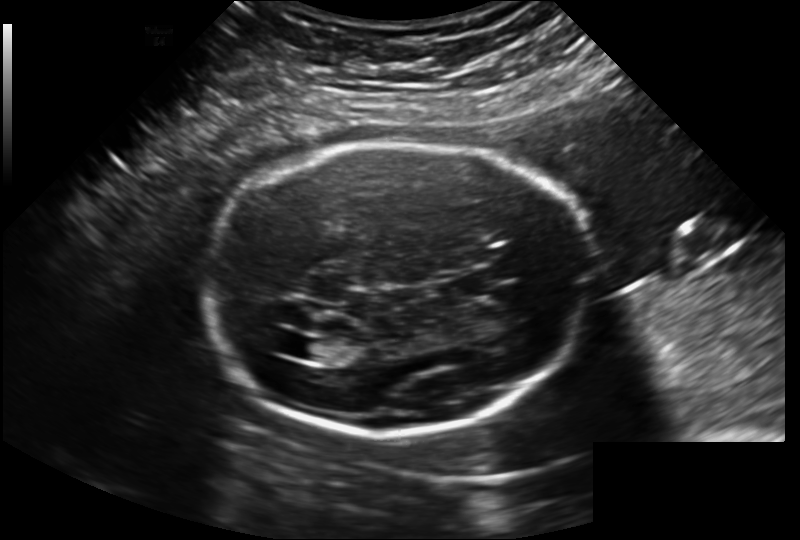
Estimate the fetal head circumference from this 2D ultrasound. Image width: 161.6 mm.

Head circumference: 223.8 mm.